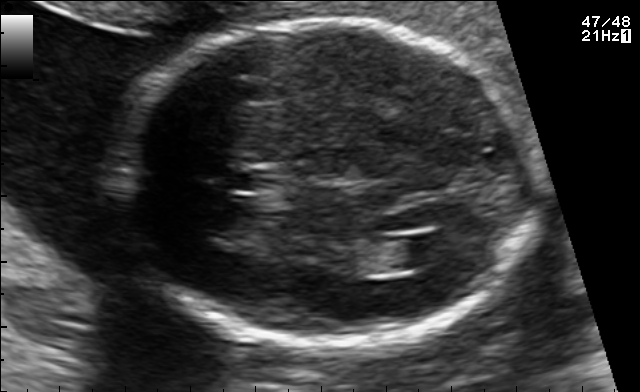
Fetal brain, trans-ventricular plane. Locate the fetal head.

Head: [109,15,545,353]